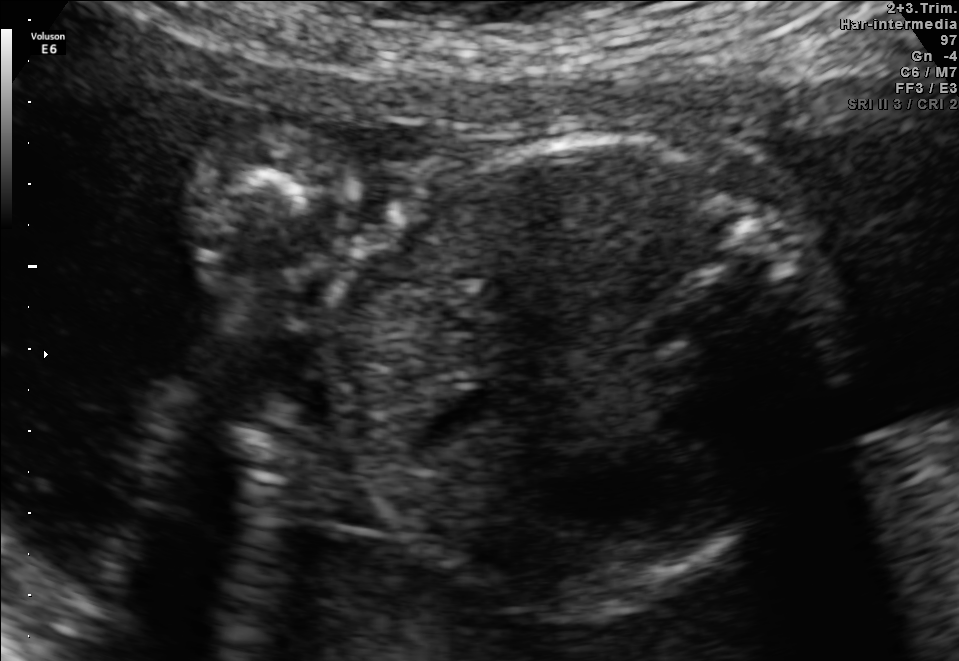
Identify the standard plane in this ultrasound image: fetal abdomen, fetal brain, fetal femur, fetal thorax, maternal cervix, or other. If it's fetal brain and one of the three standard brain planes (trans-thalamic, trans-cerebellum, trans-ventricular), name which.

Fetal abdomen